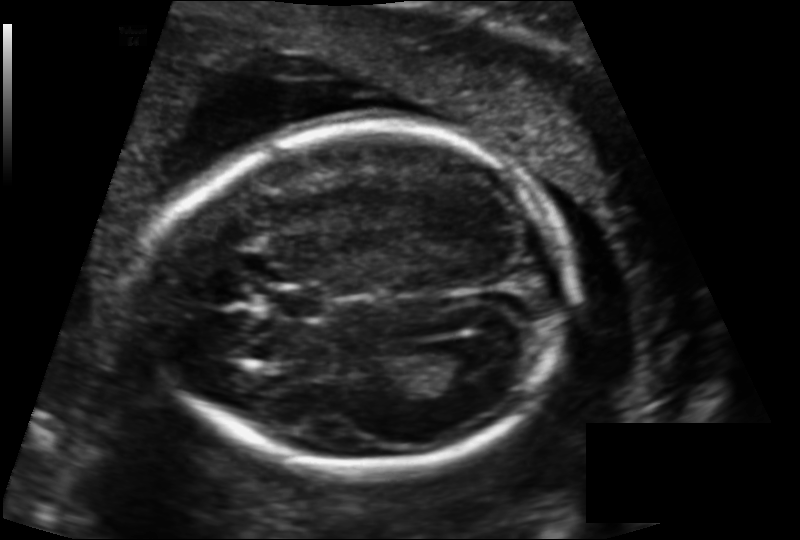
In this fetal head ultrasound, give the bounding box of the lateral ventricle. Image width: 109.5 mm.

[424,336,500,396]